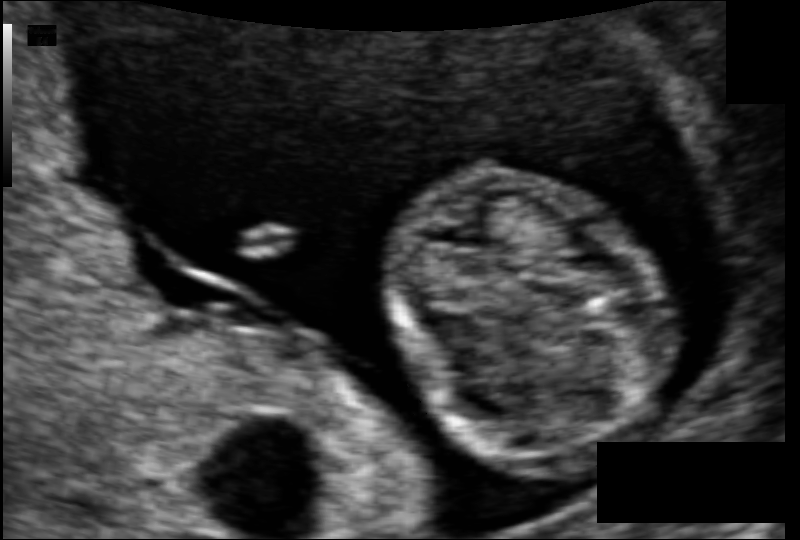
Fetal head ultrasound. Image width: 59.6 mm. Where is the fetal head?

Head bounding box: [387,163,668,460]